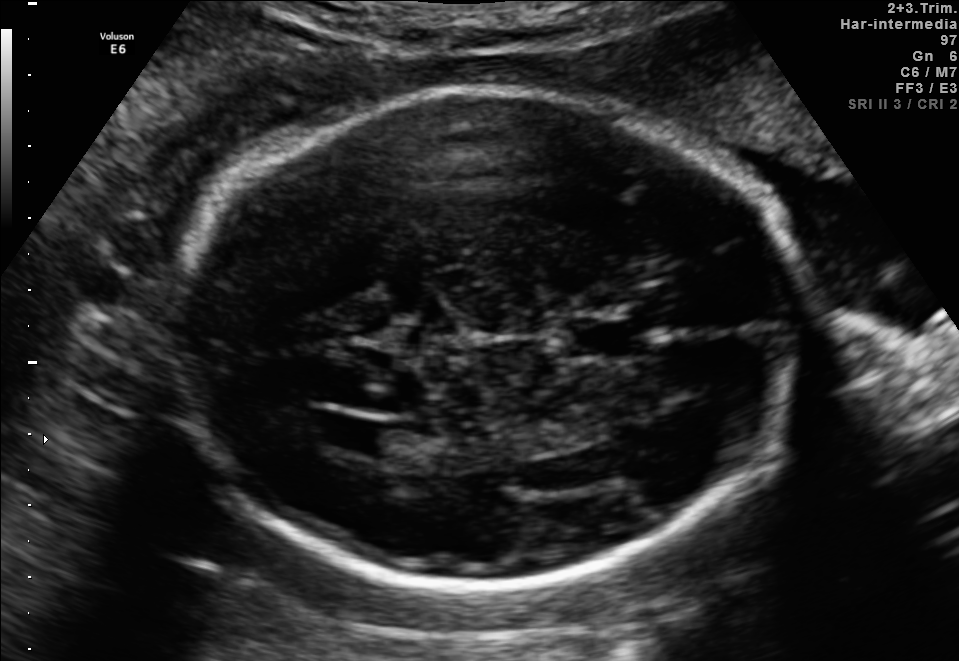
In this fetal brain, trans-ventricular plane, give the bounding box of the fetal head.

[161,85,816,592]